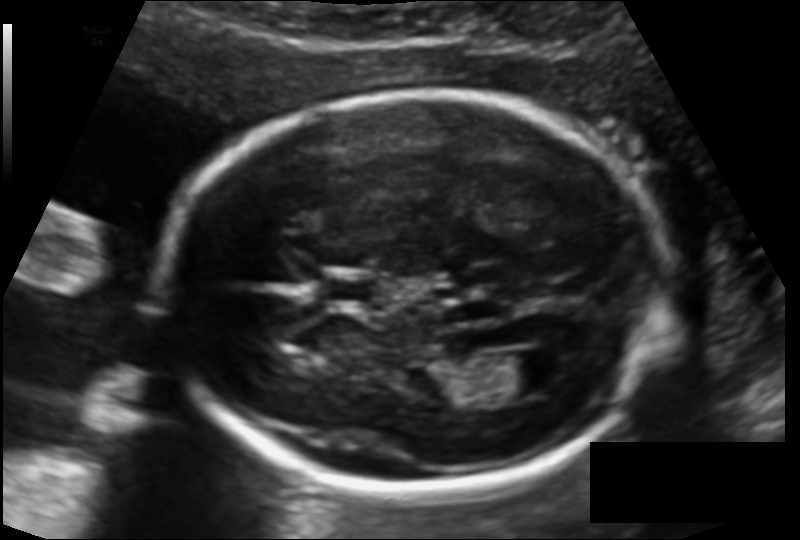
Fetal head ultrasound. Image width: 101.2 mm. Give [x1,y1,x2,y2] bounding boxes for each visible structure among: fetal head, CSP, LV.

Head: [169,93,663,491]
CSP: [321,273,374,306]
Lateral ventricle: [484,348,563,404]